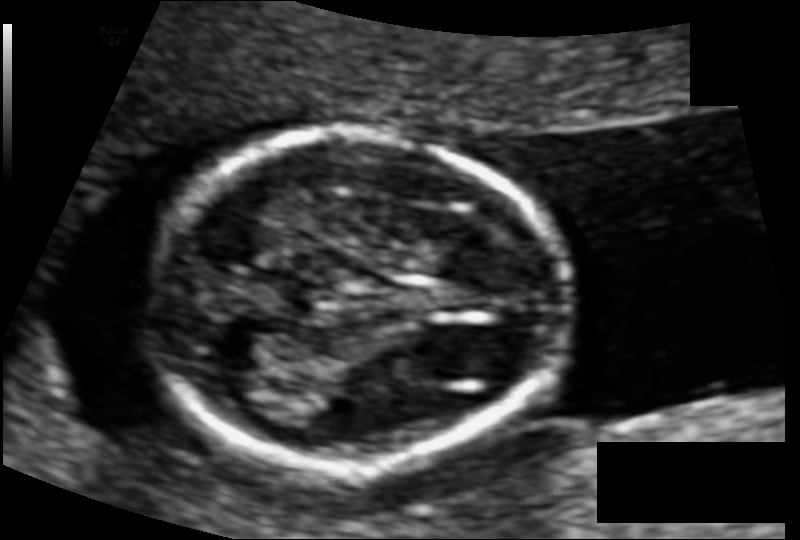
Fetal head ultrasound. Image width: 66.8 mm. Locate the fetal head.

Head: [153,133,567,464]